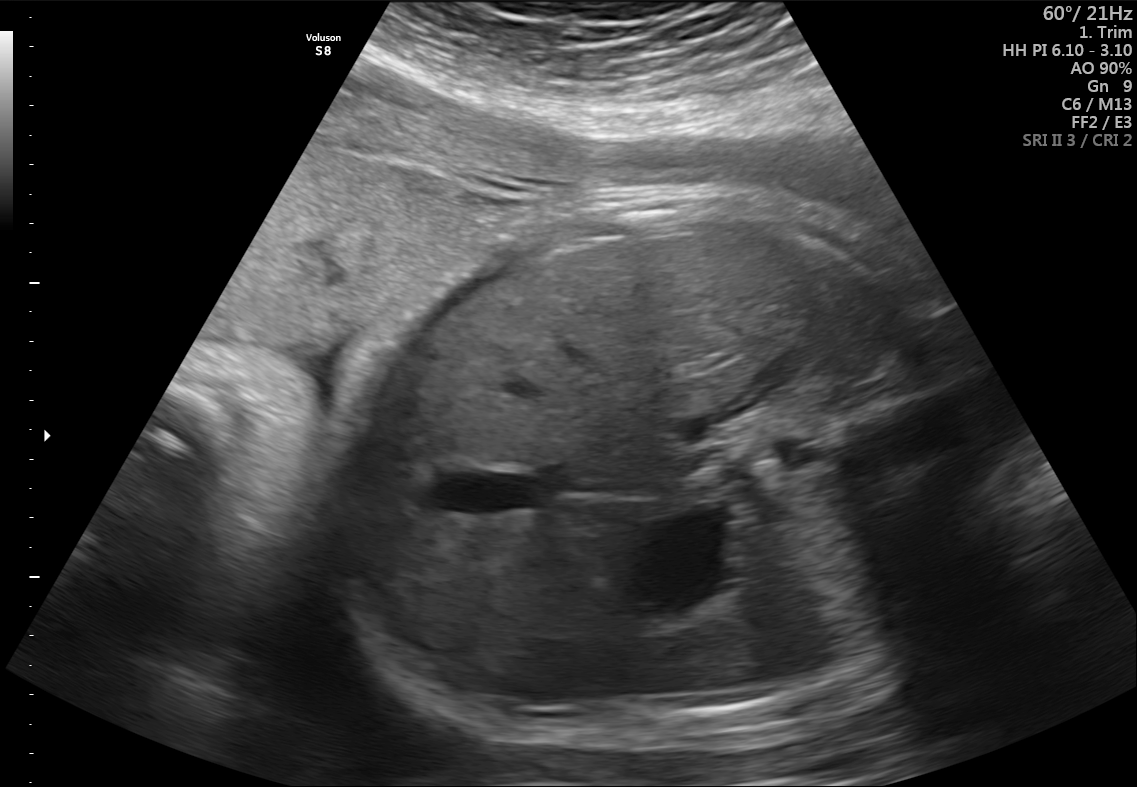
This is a 2D ultrasound frame. Does it show fetal abdomen, fetal brain, fetal femur, fetal thorax, maternal cervix, or other? If it's fetal brain and one of the three standard brain planes (trans-thalamic, trans-cerebellum, trans-ventricular), name which.

Fetal abdomen